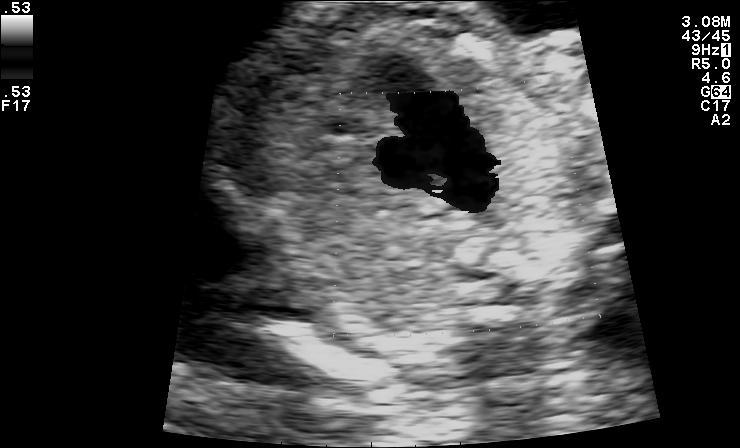
This is a 2D ultrasound frame. Does it show fetal abdomen, fetal brain, fetal femur, fetal thorax, maternal cervix, or other? If it's fetal brain and one of the three standard brain planes (trans-thalamic, trans-cerebellum, trans-ventricular), name which.

Other